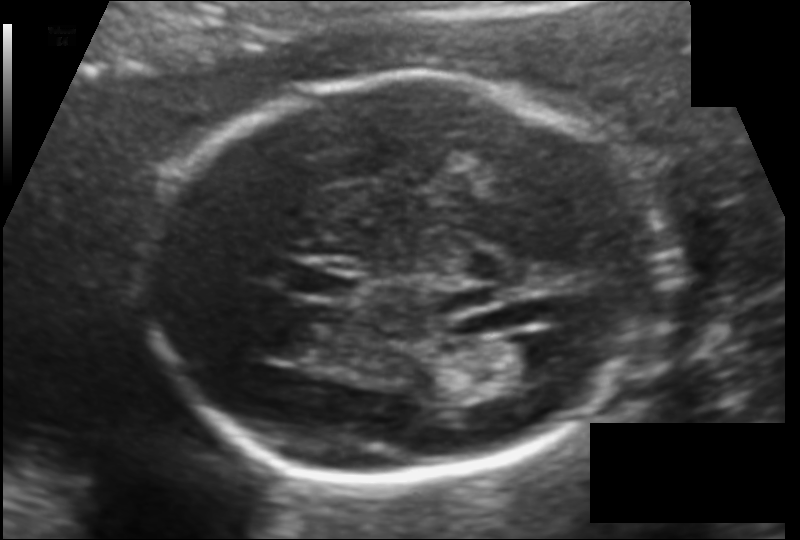
Measure the fetal head circumference shown in this ultrasound image. Image width: 95.9 mm.

Head circumference: 179.7 mm.